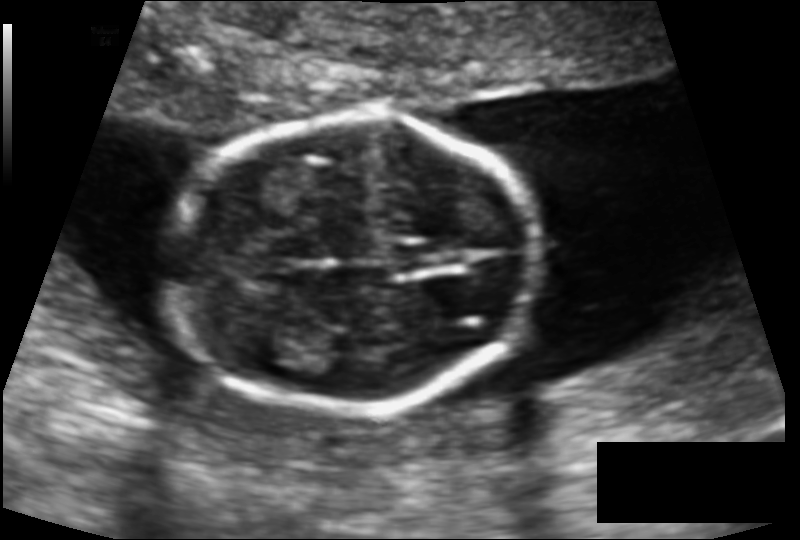
Measure the fetal head circumference shown in this ultrasound image. Image width: 89.5 mm.

Head circumference: 122.0 mm.